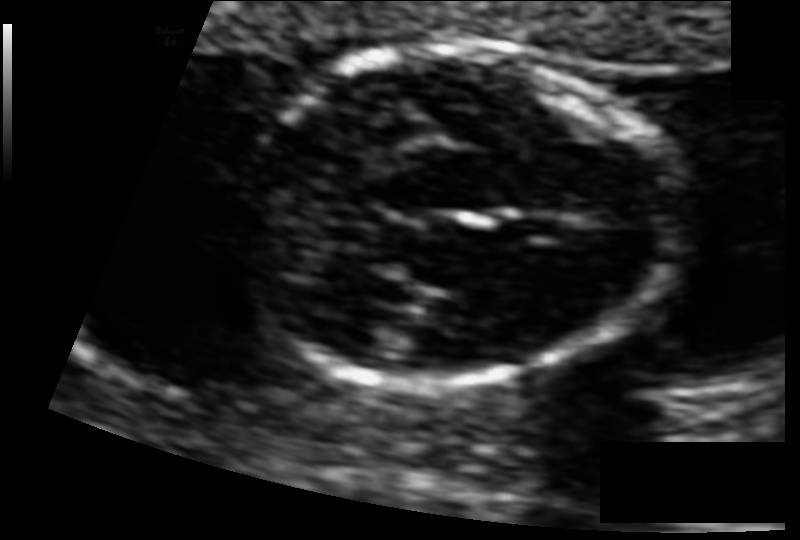
Fetal head ultrasound. Image width: 58.4 mm. Where is the fetal head?

Head bounding box: [240,48,677,390]